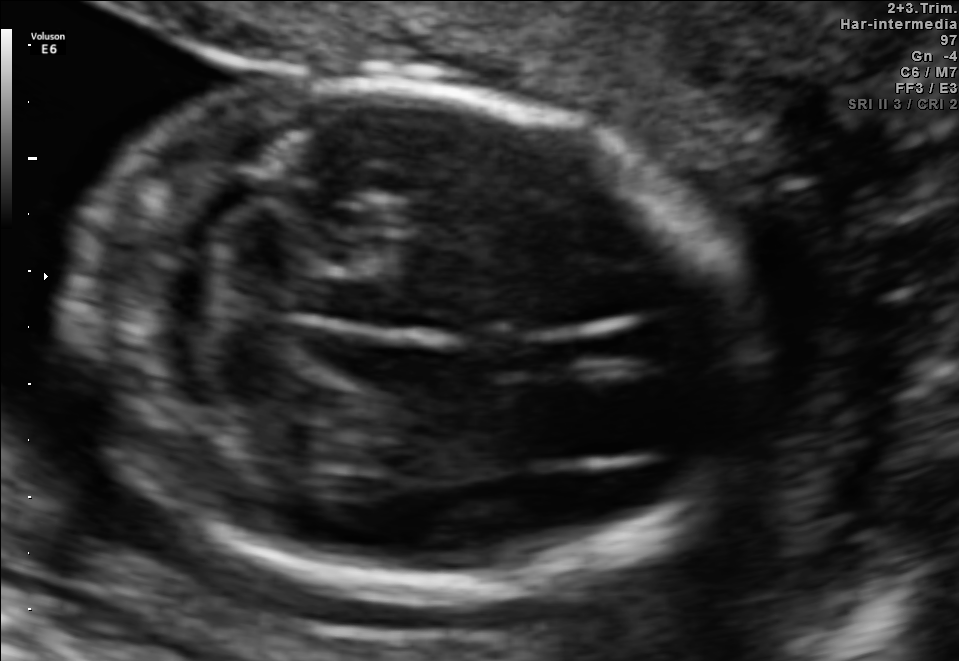
Which standard ultrasound plane is shown: fetal abdomen, fetal brain, fetal femur, fetal thorax, maternal cervix, or other? If it's fetal brain and one of the three standard brain planes (trans-thalamic, trans-cerebellum, trans-ventricular), name which.

Fetal brain (trans-cerebellum plane)